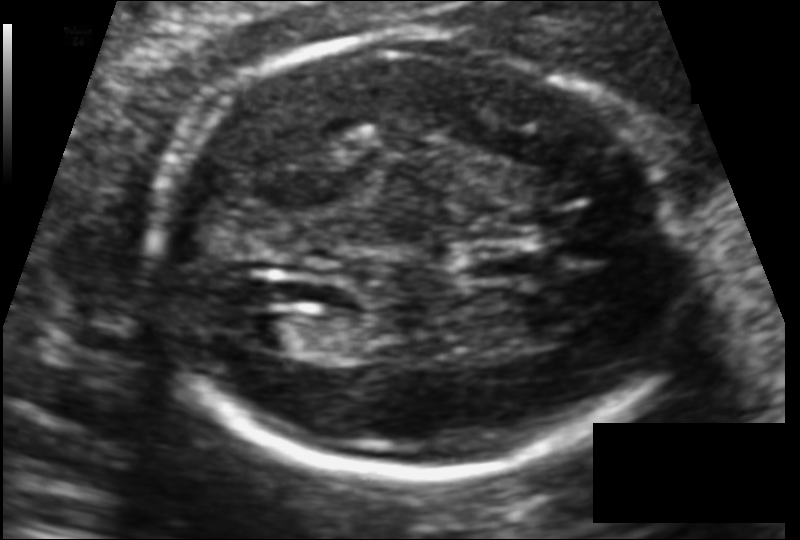
Fetal head ultrasound. Image width: 88.1 mm. Give [x1,y1,x2,y2] bounding boxes for each visible structure among: fetal head, CSP, LV.

Head: [146,33,689,477]
CSP: [461,250,530,285]
Lateral ventricle: [238,311,306,351]